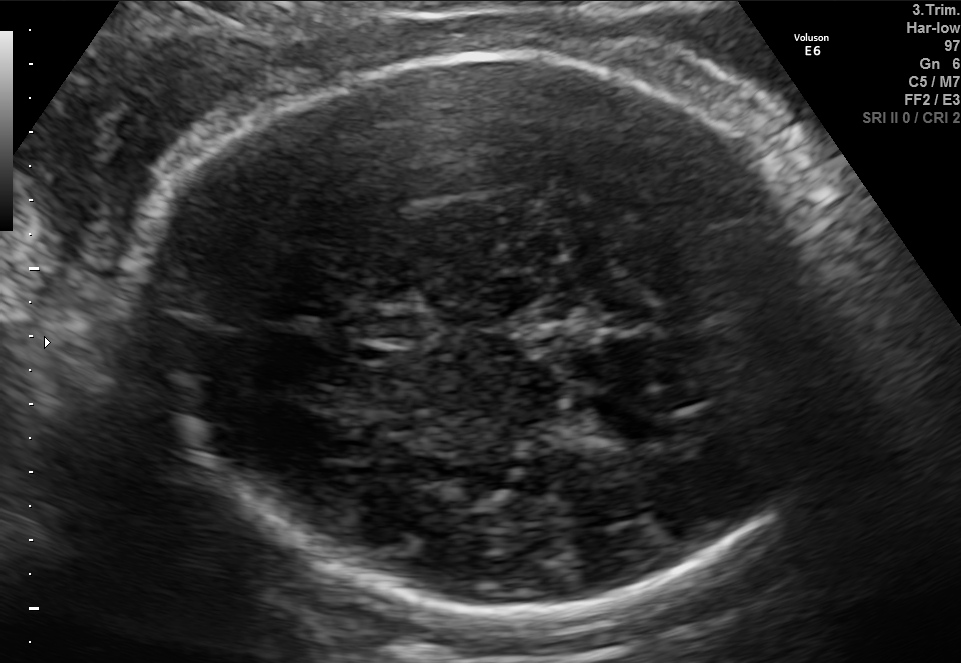
In this fetal brain, trans-thalamic plane, give bounding boxes for the head outline, cavum septum pellucidum (CSP), and lateral ventricle (LV), where visible.

Head: [133,52,846,615]
CSP: [355,308,420,344]